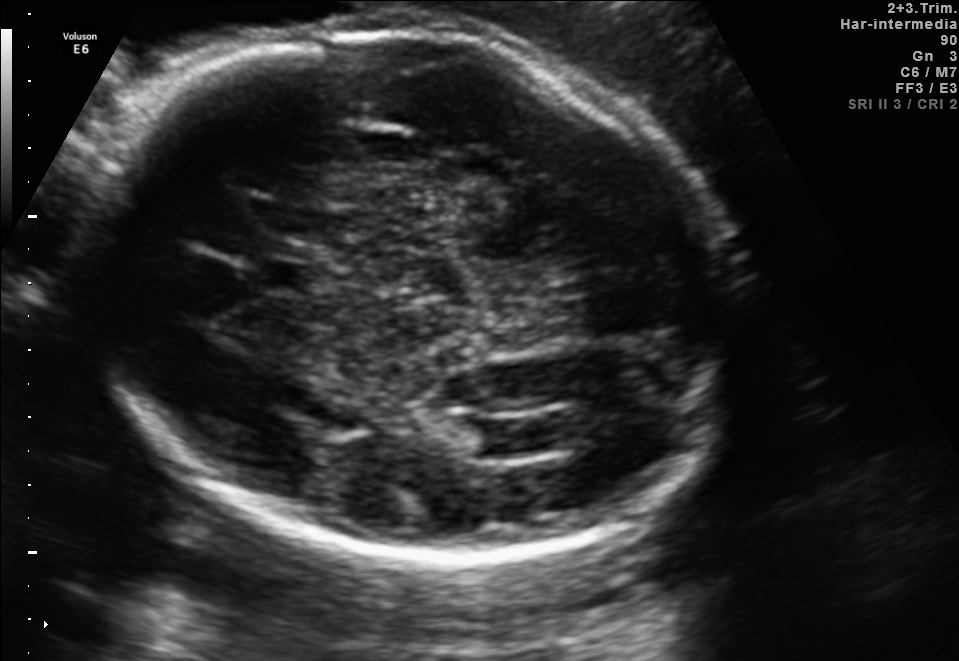
Classify this ultrasound image as one of these — fetal abdomen, fetal brain, fetal femur, fetal thorax, maternal cervix, or other. If it's fetal brain and one of the three standard brain planes (trans-thalamic, trans-cerebellum, trans-ventricular), name which.

Fetal brain (trans-ventricular plane)